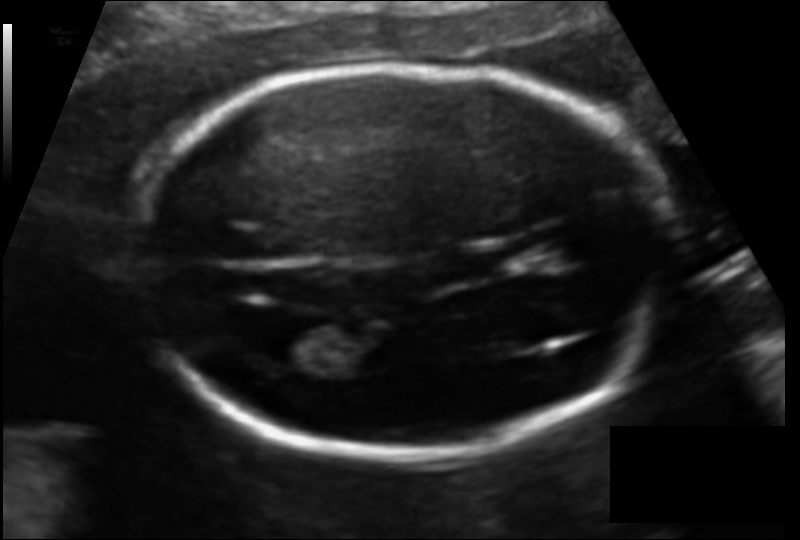
Fetal head ultrasound. Image width: 87.6 mm. Locate the lateral ventricle.

Lateral ventricle: [257,324,336,365]